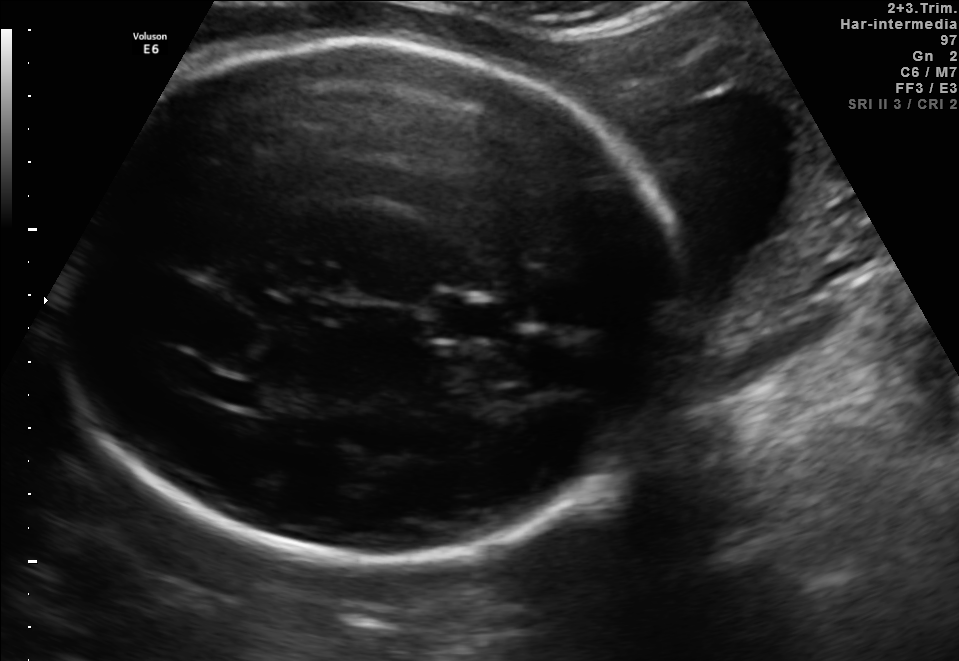
Fetal brain, trans-thalamic plane. Where is the lateral ventricle?

Lateral ventricle bounding box: [210,374,264,410]